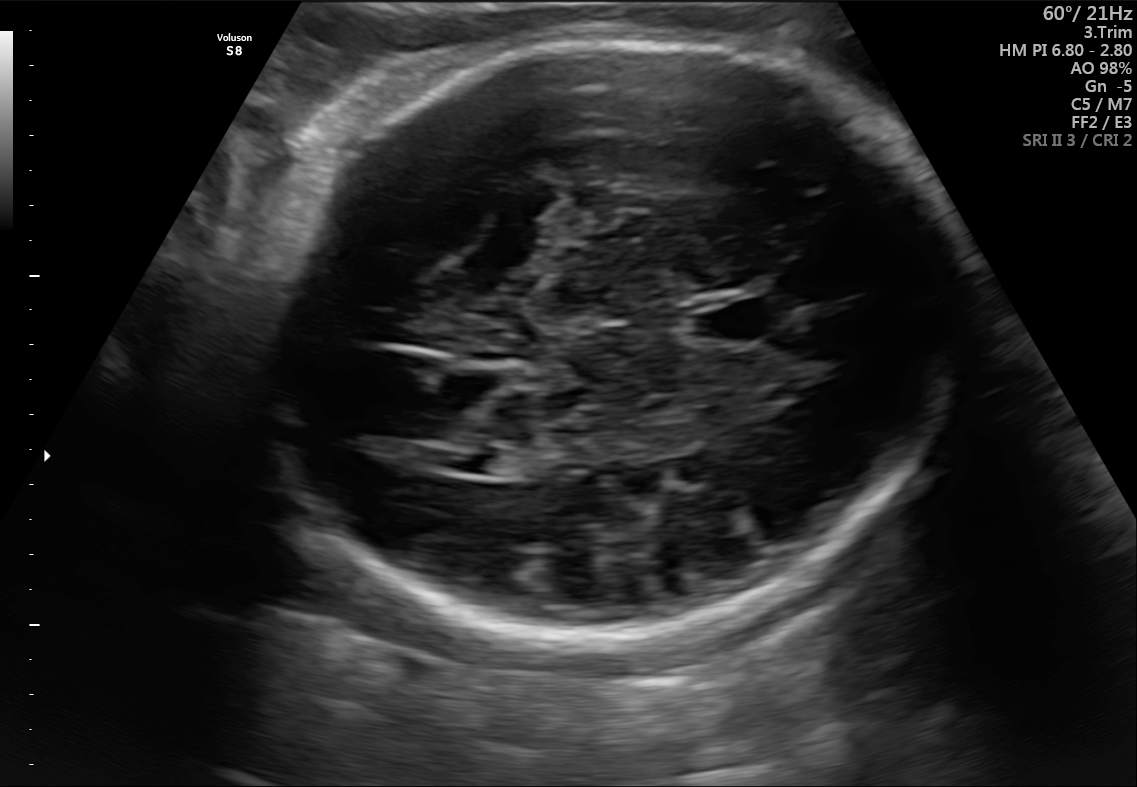
Fetal brain, trans-ventricular plane. Locate the fetal head and, if visible, the cavum septum pellucidum (CSP) and lateral ventricle (LV). Give bounding boxes as [x1,y1,x2,y2].

Head: [245,35,982,645]
CSP: [690,304,765,341]
Lateral ventricle: [446,448,500,476]